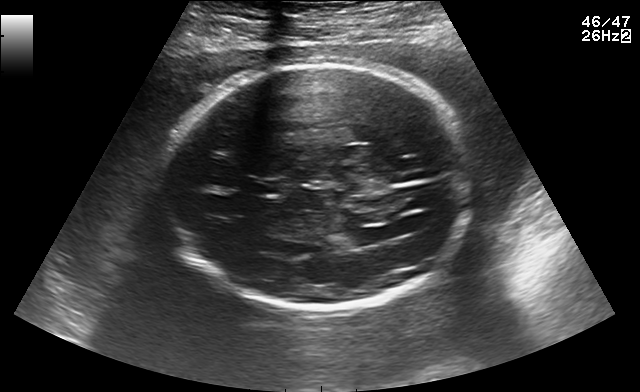
Fetal brain, trans-ventricular plane. Locate the fetal head and, if visible, the cavum septum pellucidum (CSP) and lateral ventricle (LV). Give bounding boxes as [x1,y1,x2,y2].

Head: [160,59,476,317]
CSP: [244,177,291,198]
Lateral ventricle: [341,227,380,250]